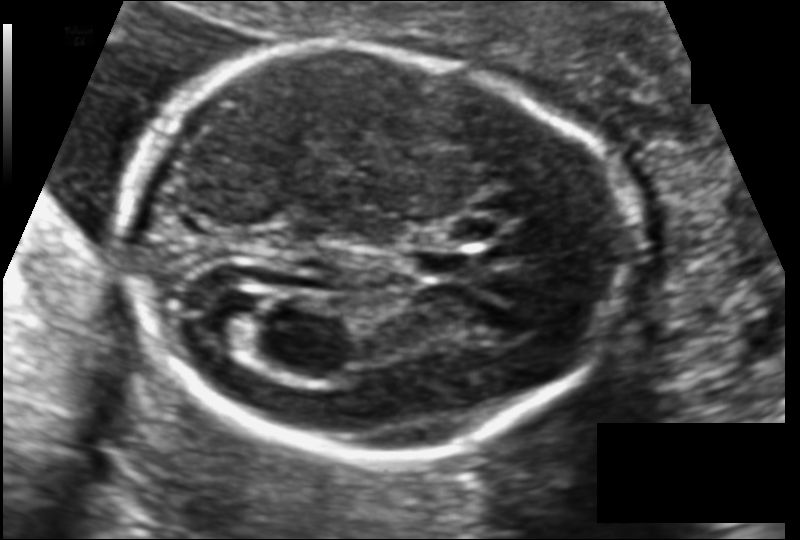
In this fetal head ultrasound, give the bounding box of the cavum septum pellucidum. Image width: 93.1 mm.

[409,248,473,278]